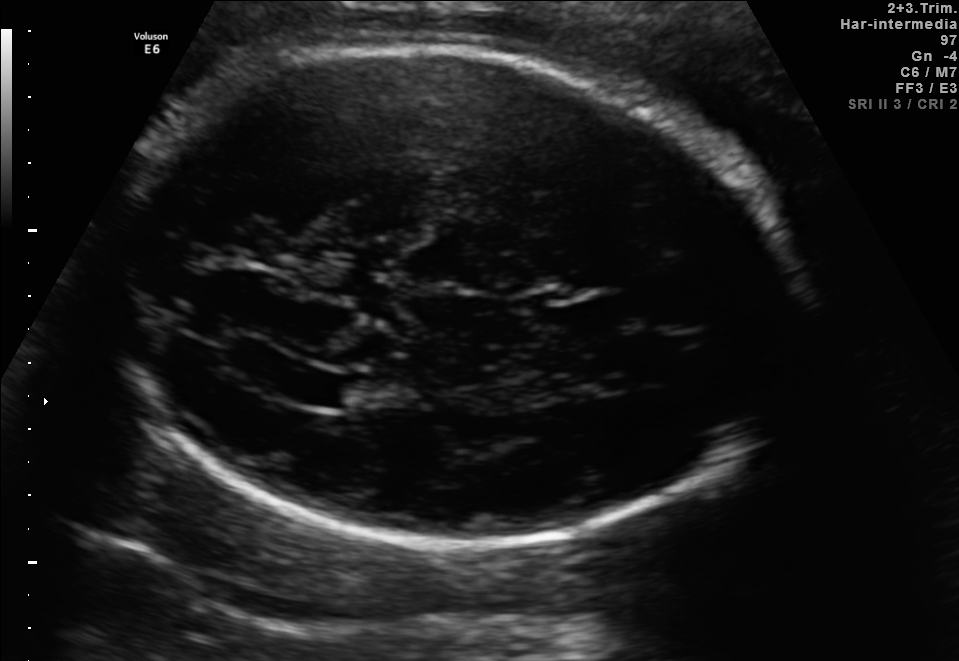
Fetal brain, trans-ventricular plane. Locate the fetal head and, if visible, the cavum septum pellucidum (CSP) and lateral ventricle (LV). Give bounding boxes as [x1,y1,x2,y2].

Head: [99,37,808,562]
Lateral ventricle: [285,364,352,410]